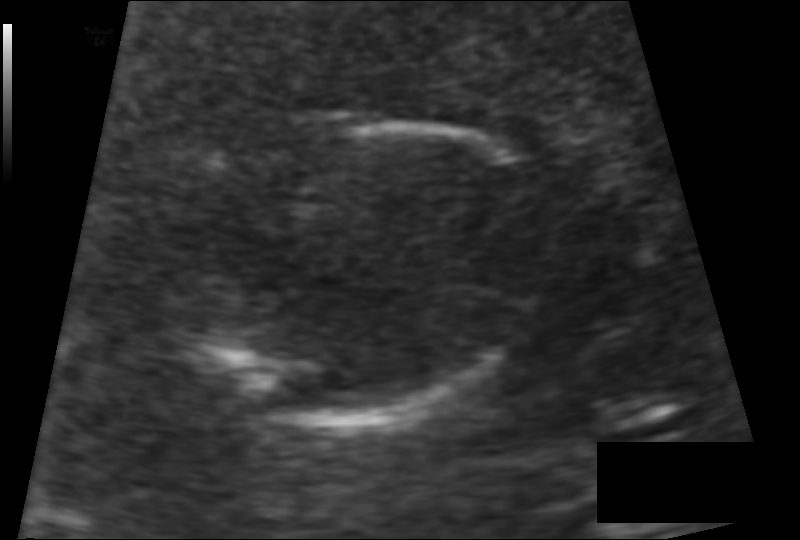
In this fetal head ultrasound, give bounding boxes for the head outline, cavum septum pellucidum (CSP), and lateral ventricle (LV), where visible. Image width: 74.1 mm.

Head: [185,120,545,426]